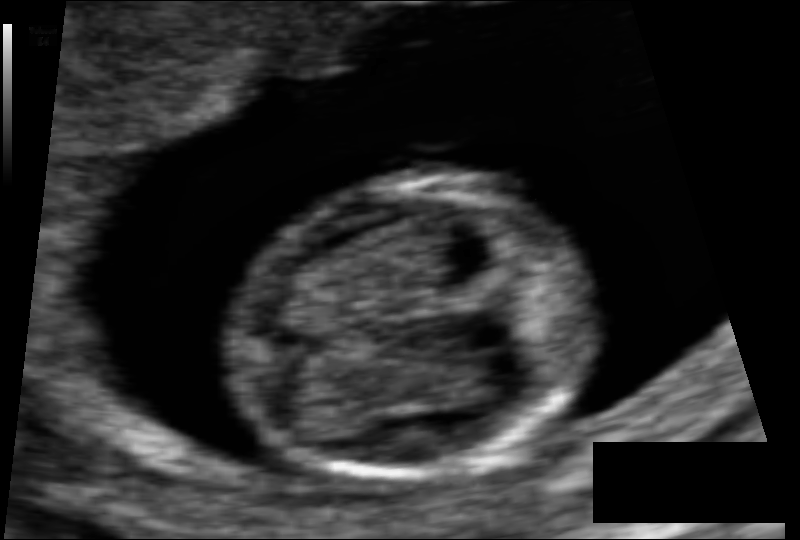
Estimate the fetal head circumference from this 2D ultrasound.

Head circumference: 69.9 mm (image width 51.5 mm).